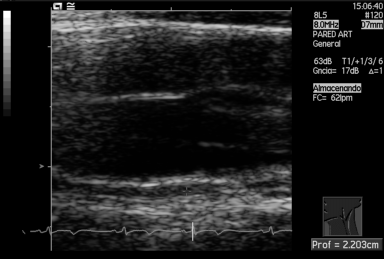
This is a 2D ultrasound frame. Does it show fetal abdomen, fetal brain, fetal femur, fetal thorax, maternal cervix, or other? If it's fetal brain and one of the three standard brain planes (trans-thalamic, trans-cerebellum, trans-ventricular), name which.

Other